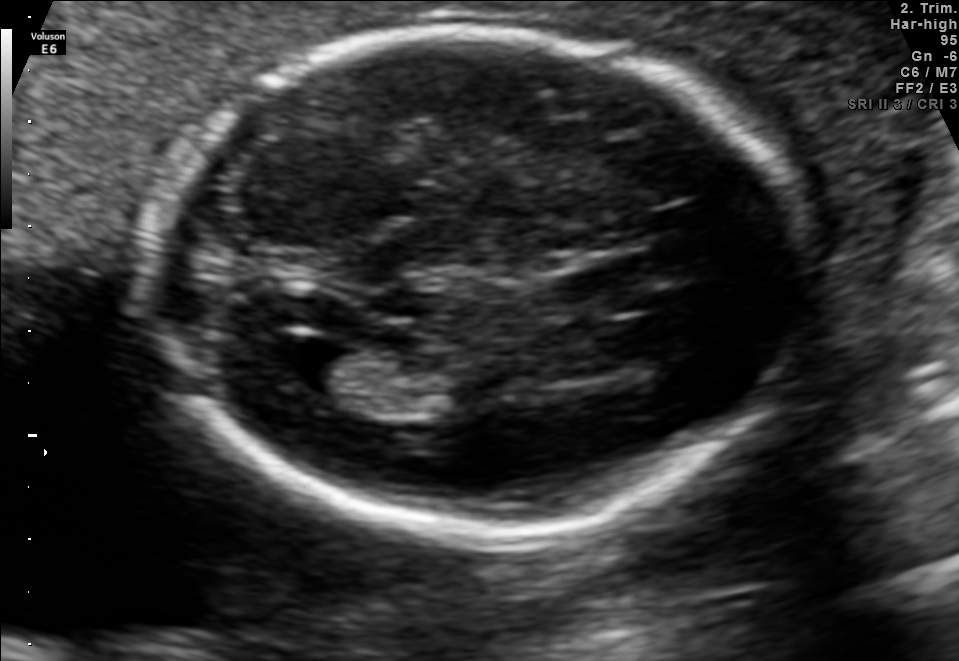
In this fetal brain, trans-ventricular plane, give bounding boxes for the head outline, cavum septum pellucidum (CSP), and lateral ventricle (LV), where visible.

Head: [146,23,813,542]
CSP: [520,258,618,320]
Lateral ventricle: [249,314,361,403]